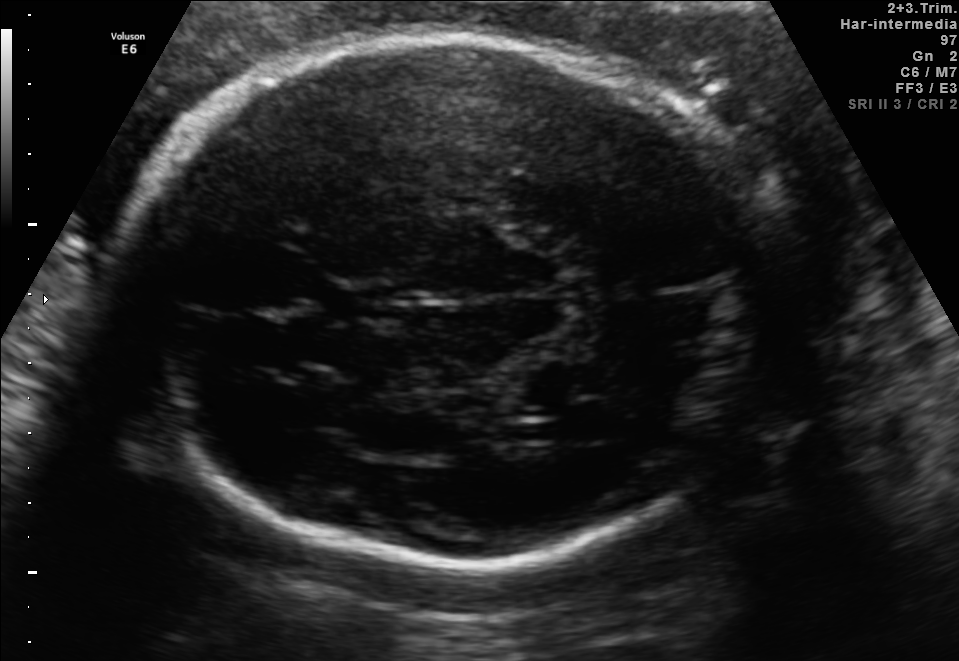
In this fetal brain, trans-thalamic plane, give the bounding box of the fetal head.

[114,38,779,563]